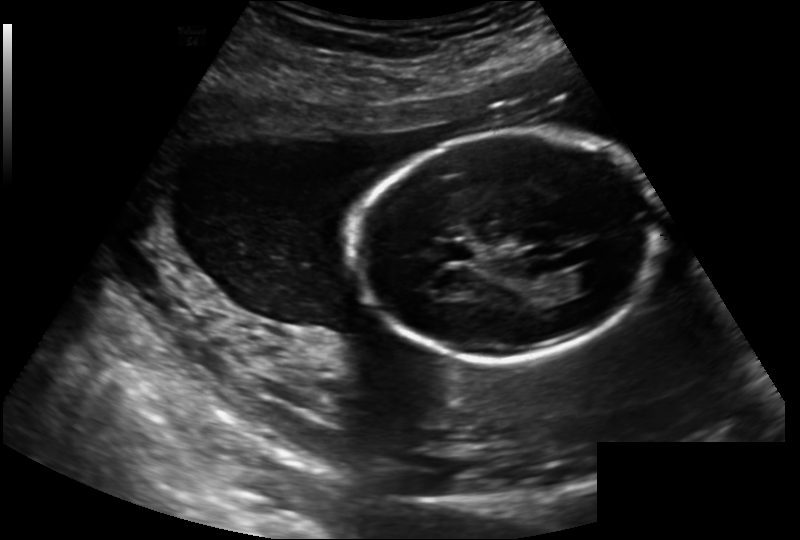
Fetal head ultrasound. Image width: 161.7 mm. Where is the fetal head?

Head bounding box: [354,131,665,359]